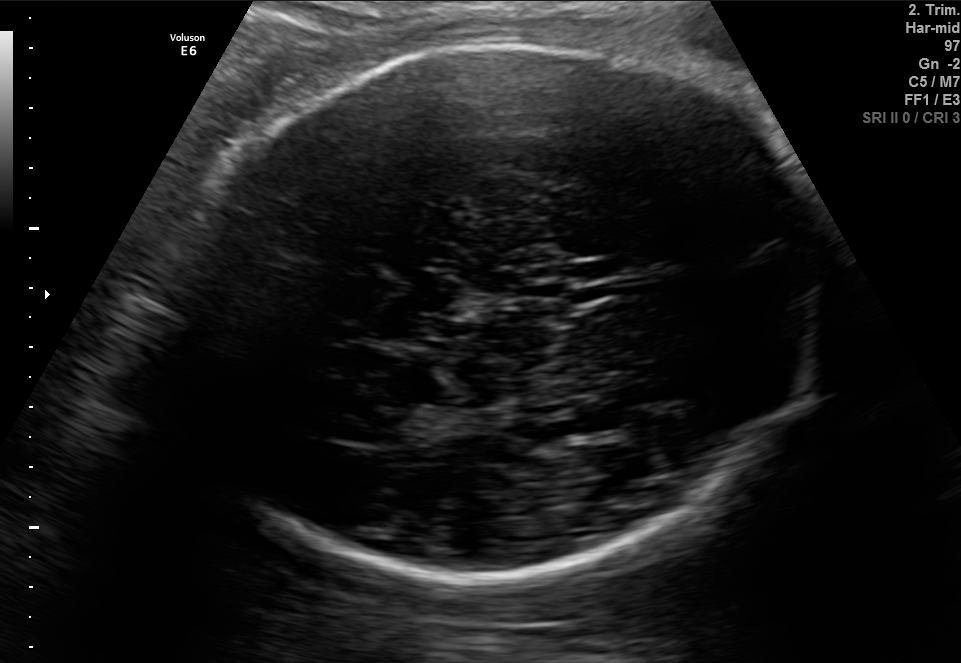
Fetal brain, trans-thalamic plane. Locate the fetal head and, if visible, the cavum septum pellucidum (CSP) and lateral ventricle (LV). Give bounding boxes as [x1,y1,x2,y2].

Head: [179,36,832,585]